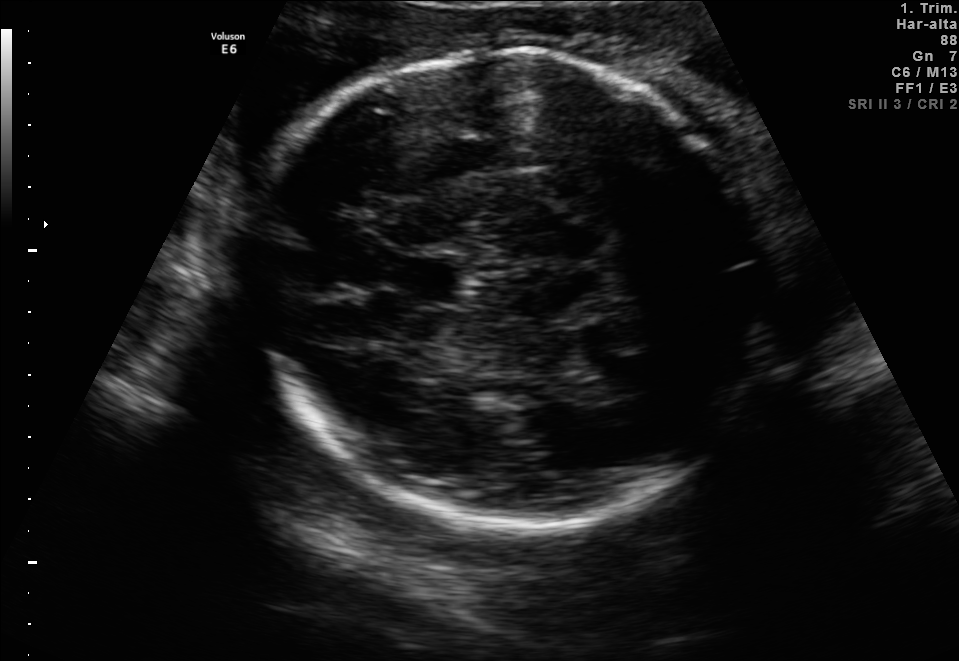
In this fetal brain, trans-thalamic plane, give the bounding box of the fetal head.

[250,50,765,529]